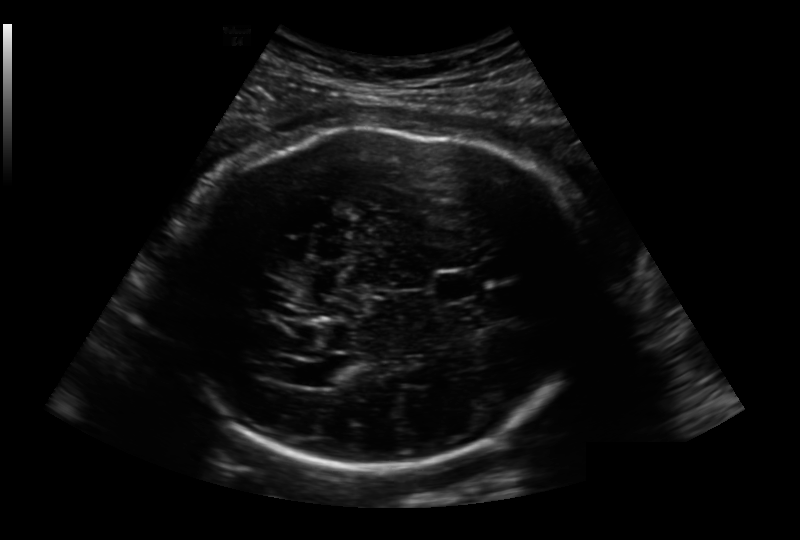
Fetal head ultrasound. Image width: 188.6 mm. Locate the fetal head and, if visible, the cavum septum pellucidum (CSP) and lateral ventricle (LV). Give bounding boxes as [x1,y1,x2,y2].

Head: [174,125,596,469]
CSP: [432,264,488,305]
Lateral ventricle: [310,364,352,386]